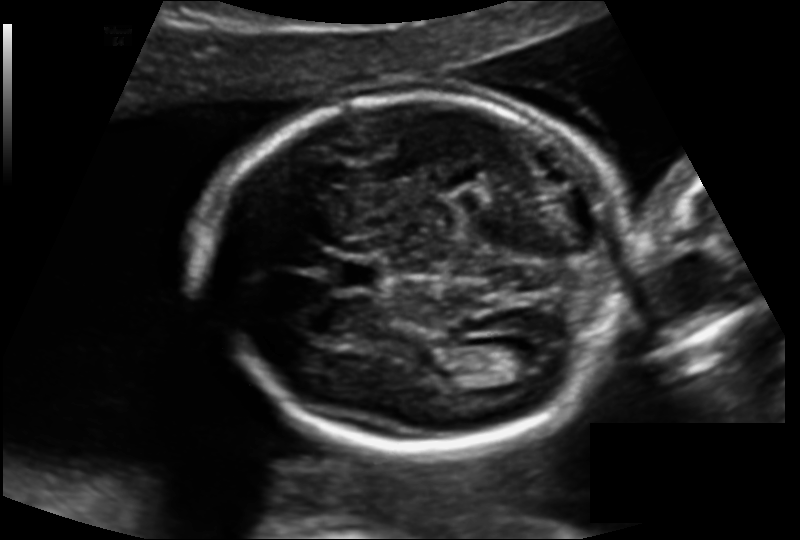
Fetal head ultrasound. Image width: 110.2 mm. Where is the lateral ventricle?

Lateral ventricle bounding box: [484,337,540,374]